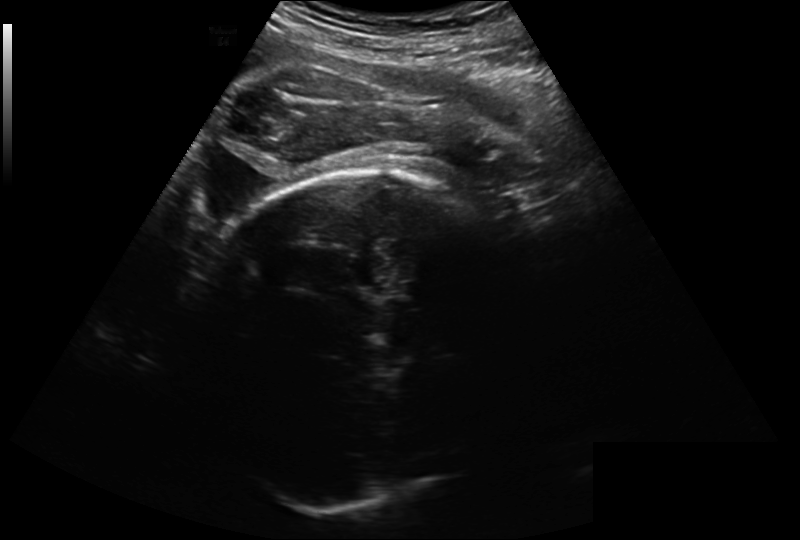
What is the fetal head circumference? Image width is 208.2 mm.

293.2 mm